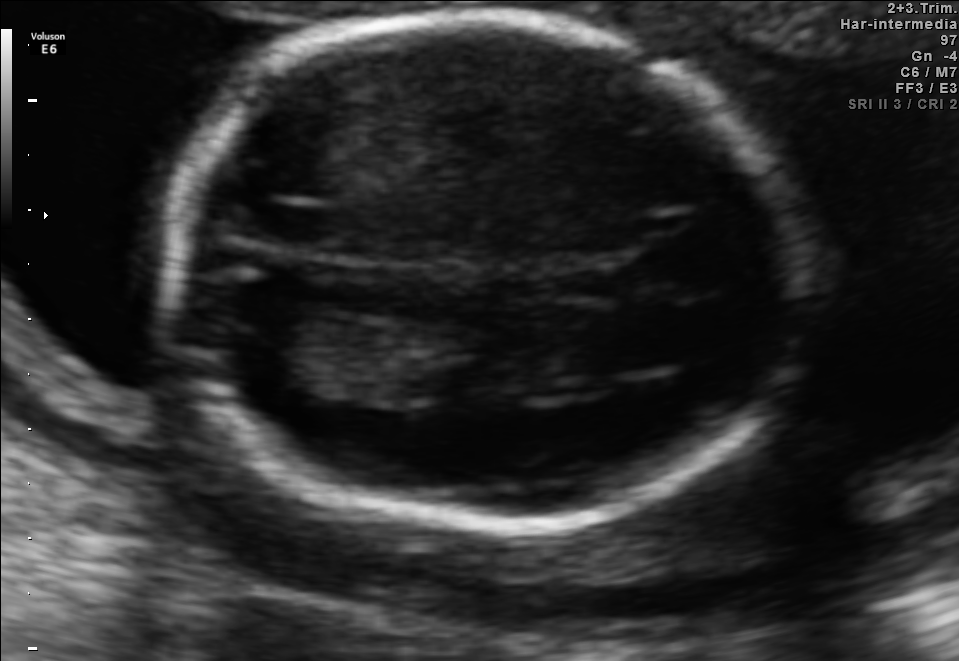
Identify the standard plane in this ultrasound image: fetal abdomen, fetal brain, fetal femur, fetal thorax, maternal cervix, or other. If it's fetal brain and one of the three standard brain planes (trans-thalamic, trans-cerebellum, trans-ventricular), name which.

Fetal brain (trans-thalamic plane)